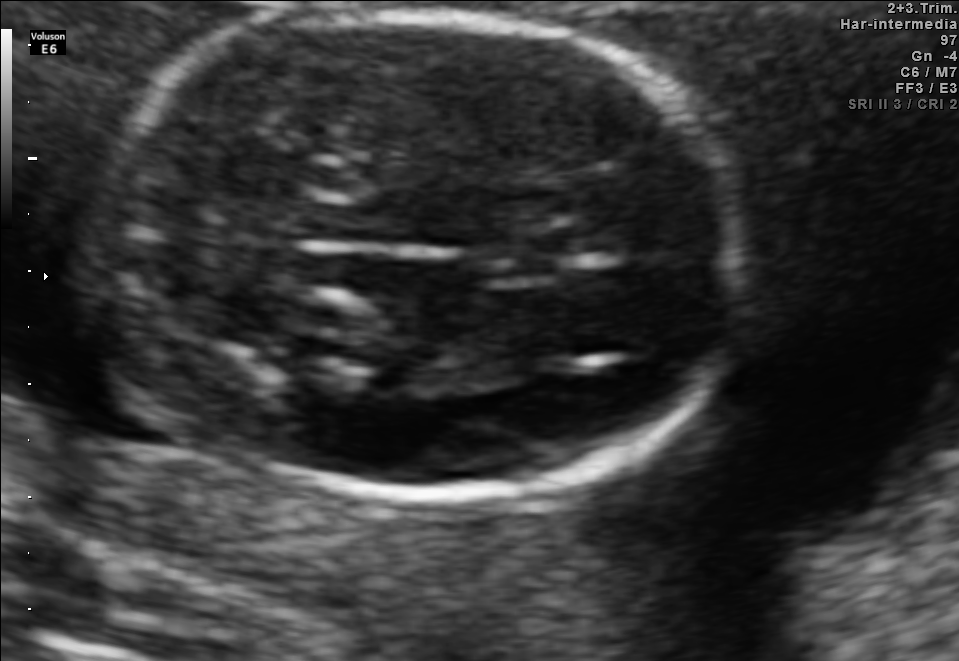
Fetal brain, trans-thalamic plane. Locate the lateral ventricle.

Lateral ventricle: [246,293,382,365]